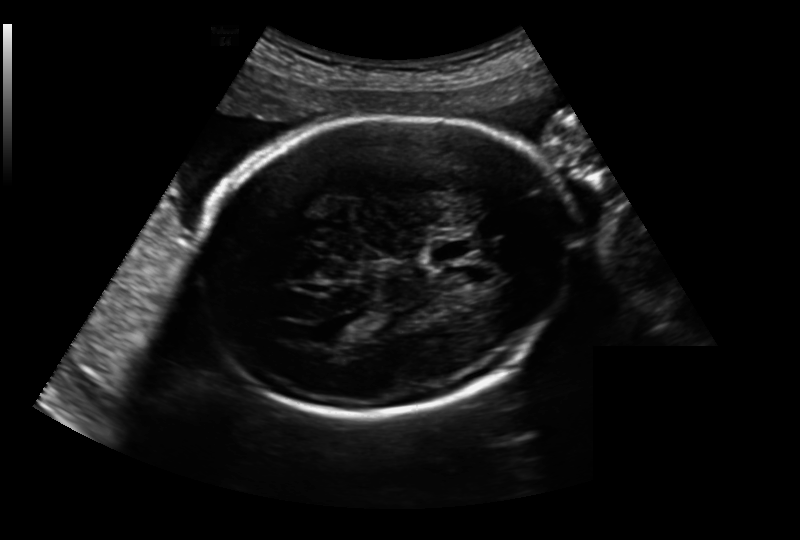
From this fetal ultrasound, estimate the head circumference (image width 170.6 mm).

Head circumference: 233.3 mm.